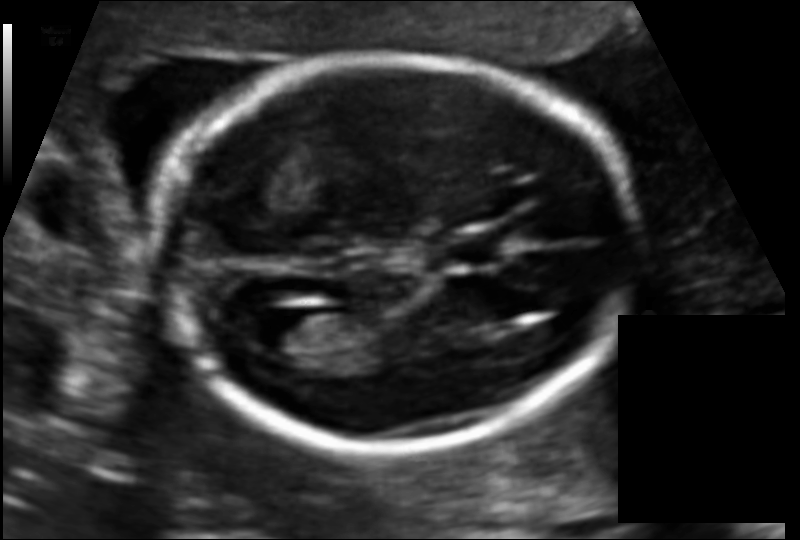
In this fetal head ultrasound, give bounding boxes for the head outline, cavum septum pellucidum (CSP), and lateral ventricle (LV), where visible. Image width: 87.1 mm.

Head: [158,55,636,446]
CSP: [443,234,501,268]
Lateral ventricle: [239,305,319,352]